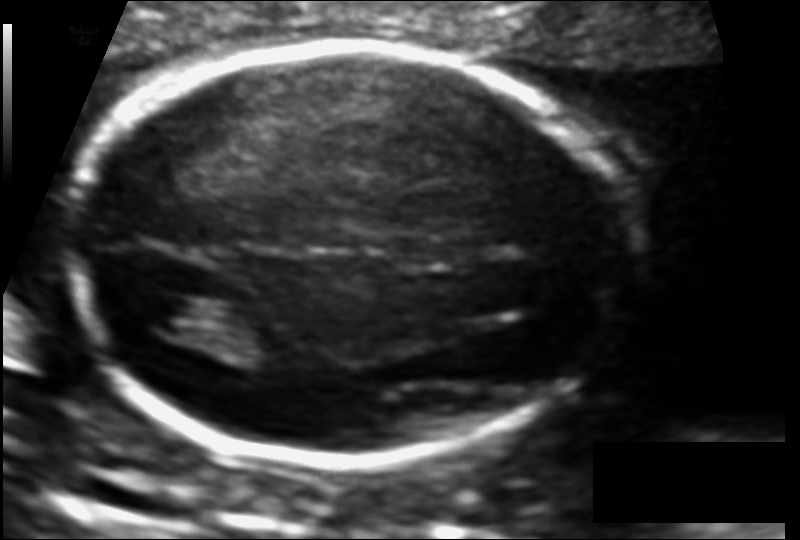
In this fetal head ultrasound, give bounding boxes for the head outline, cavum septum pellucidum (CSP), and lateral ventricle (LV), where visible. Image width: 88.9 mm.

Head: [73,47,611,466]
CSP: [391,236,464,269]
Lateral ventricle: [128,282,214,346]